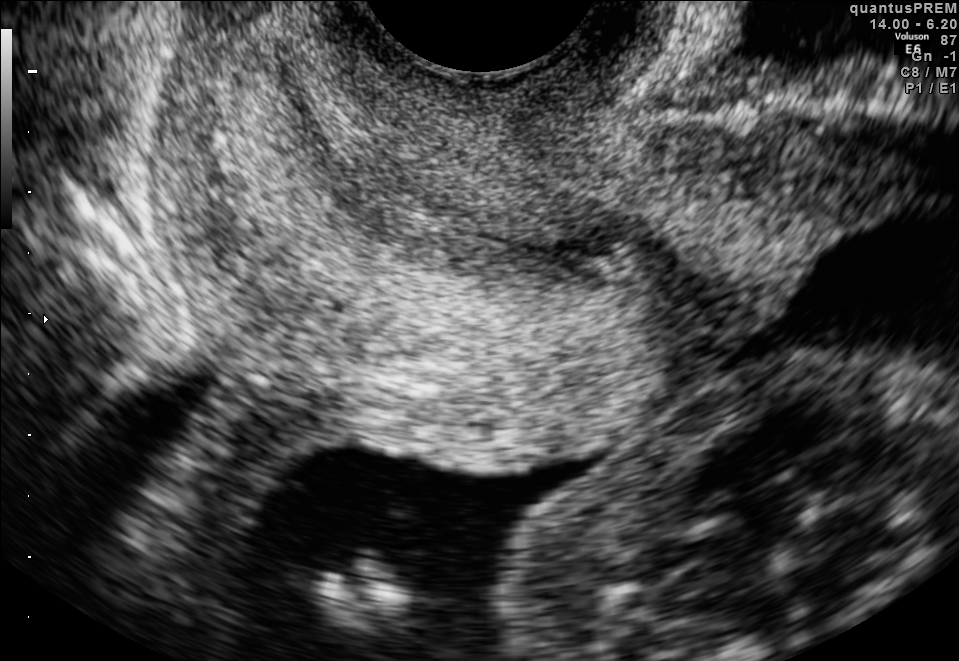
Which standard ultrasound plane is shown: fetal abdomen, fetal brain, fetal femur, fetal thorax, maternal cervix, or other? If it's fetal brain and one of the three standard brain planes (trans-thalamic, trans-cerebellum, trans-ventricular), name which.

Maternal cervix